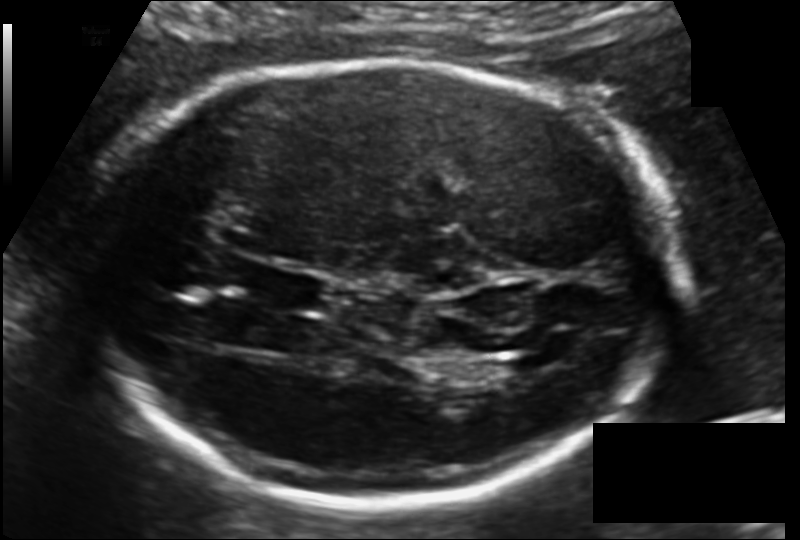
From this fetal ultrasound, estimate the head circumference (image width 107.8 mm).

Head circumference: 223.9 mm.